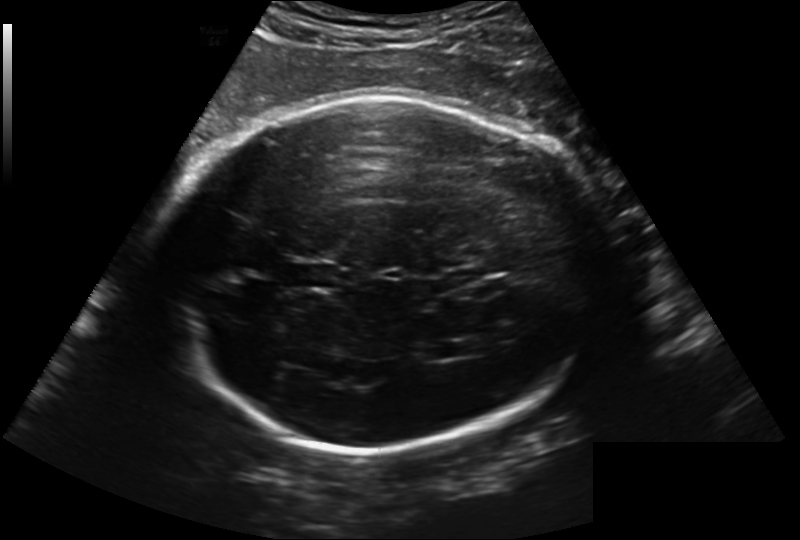
Fetal head ultrasound. Image width: 192.7 mm. Where is the fetal head?

Head bounding box: [166,96,614,450]